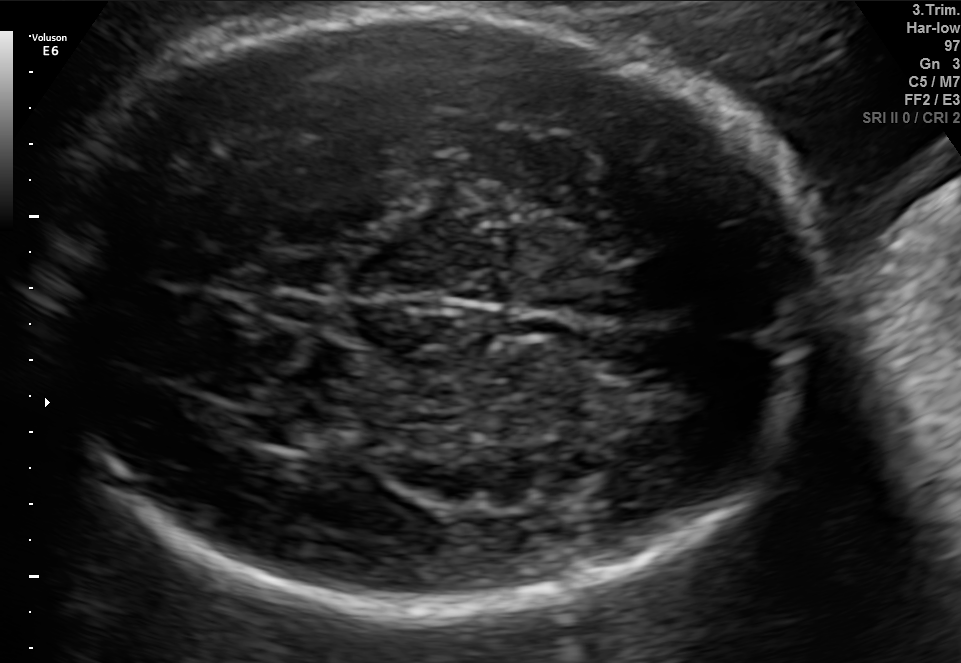
Fetal brain, trans-thalamic plane. Give [x1,y1,x2,y2] bounding boxes for each visible structure among: fetal head, CSP, LV.

Head: [44,13,817,616]